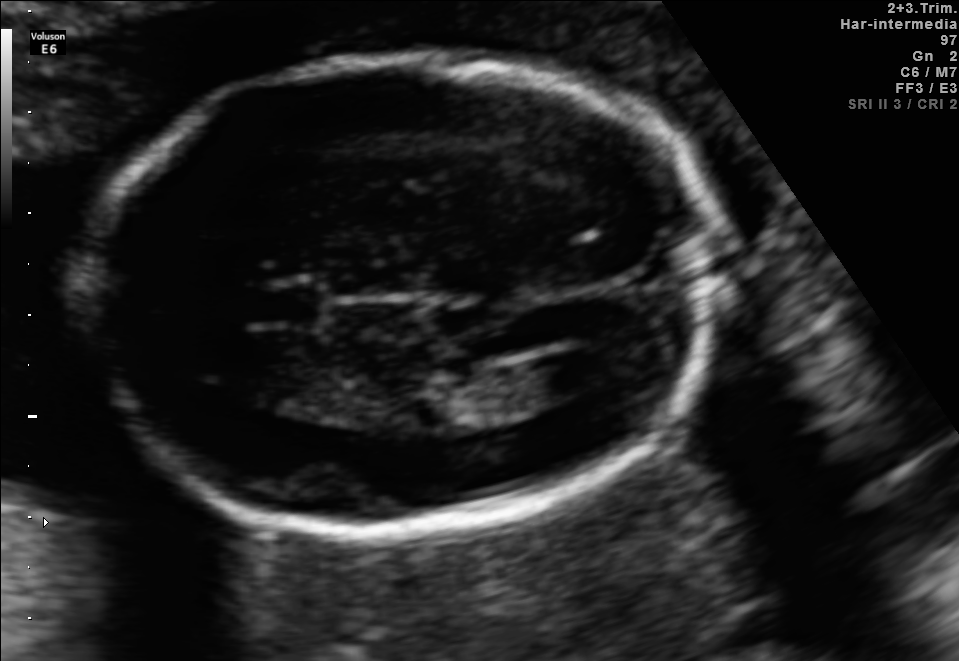
In this fetal brain, trans-ventricular plane, give the bounding box of the cavum septum pellucidum.

[249,288,318,322]